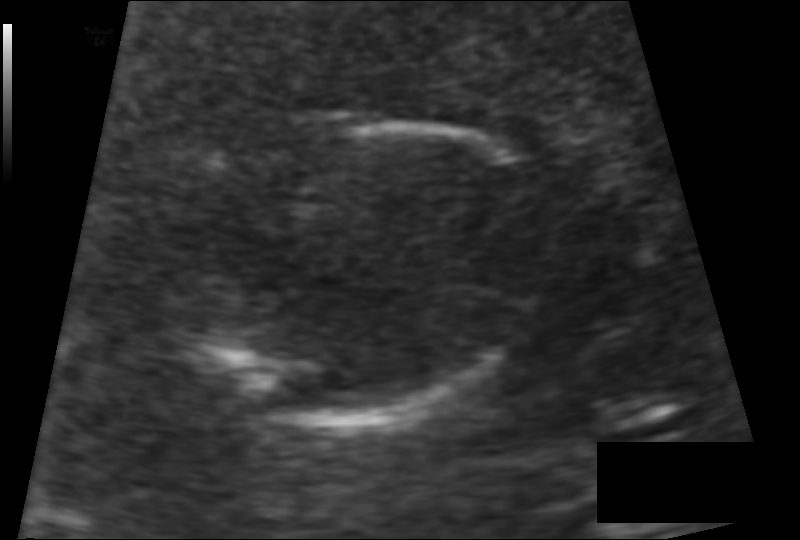
Fetal head ultrasound. Image width: 74.1 mm. Give [x1,y1,x2,y2] bounding boxes for each visible structure among: fetal head, CSP, LV.

Head: [185,120,545,426]